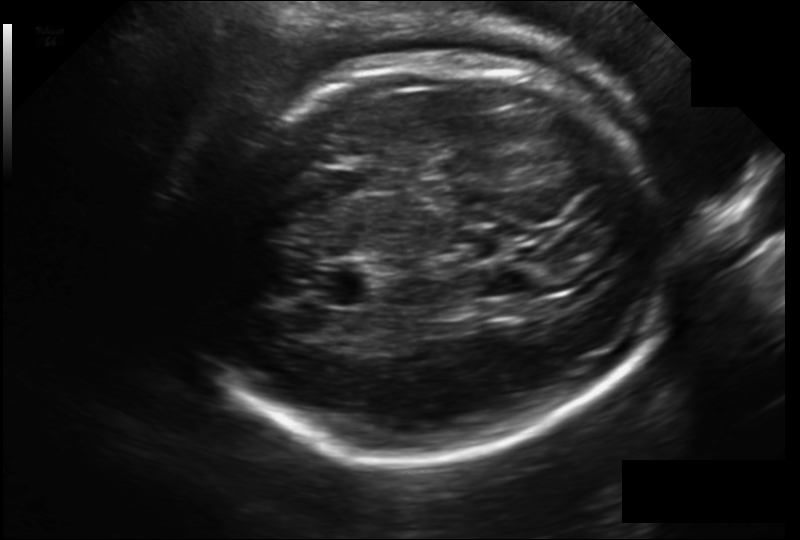
From this fetal ultrasound, estimate the head circumference (image width 162.0 mm).

Head circumference: 286.5 mm.